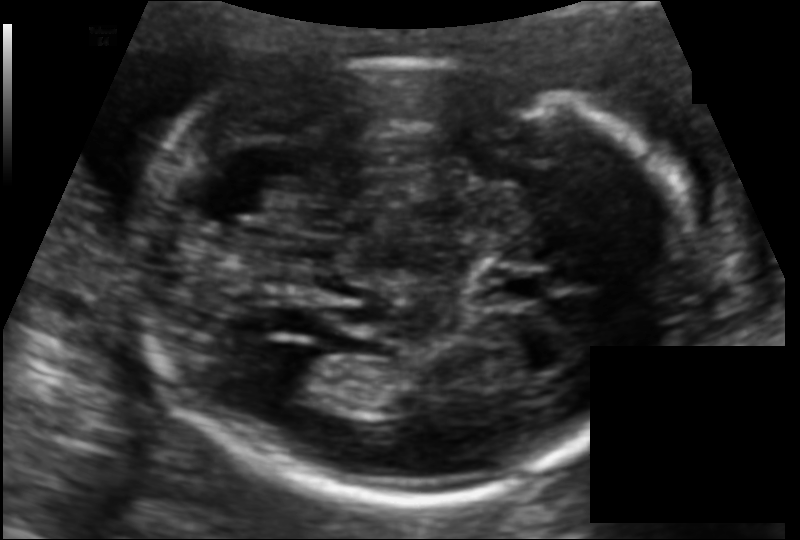
Fetal head ultrasound. Image width: 91.9 mm. Locate the fetal head.

Head: [137,60,687,500]